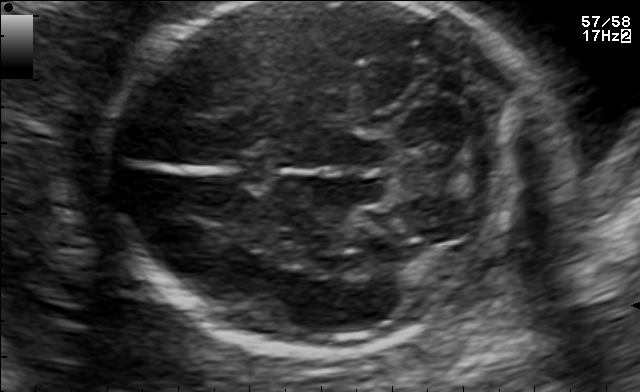
Fetal brain, trans-cerebellum plane. Give [x1,y1,x2,y2] bounding boxes for each visible structure among: fetal head, CSP, LV.

Head: [102,2,511,358]
CSP: [227,153,279,185]